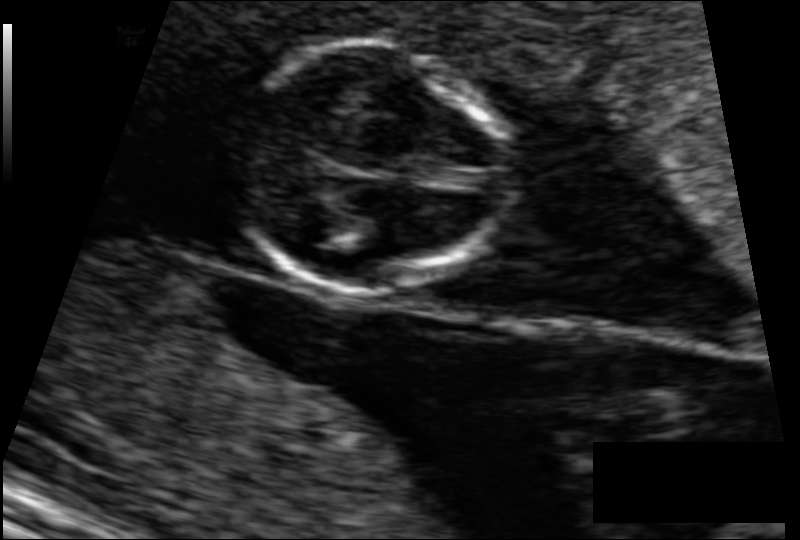
What is the fetal head circumference? Image width is 66.3 mm.

70.1 mm